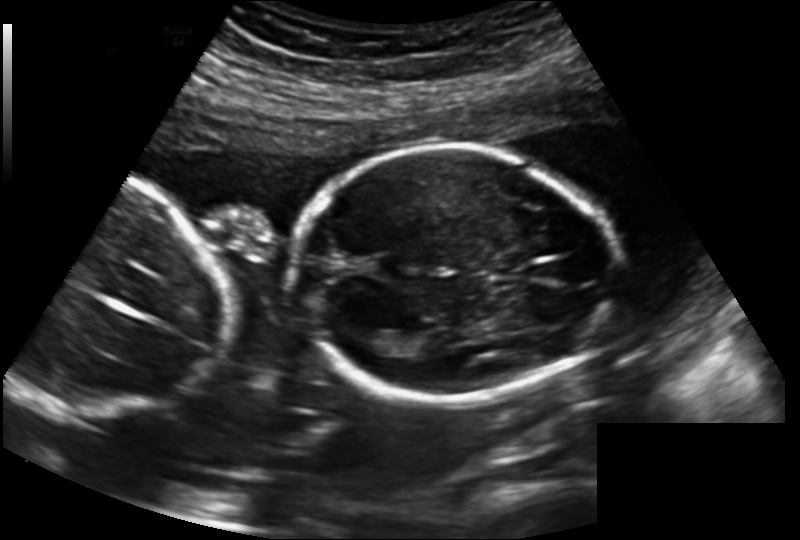
Measure the fetal head circumference shown in this ultrasound image. Image width: 146.1 mm.

Head circumference: 173.1 mm.